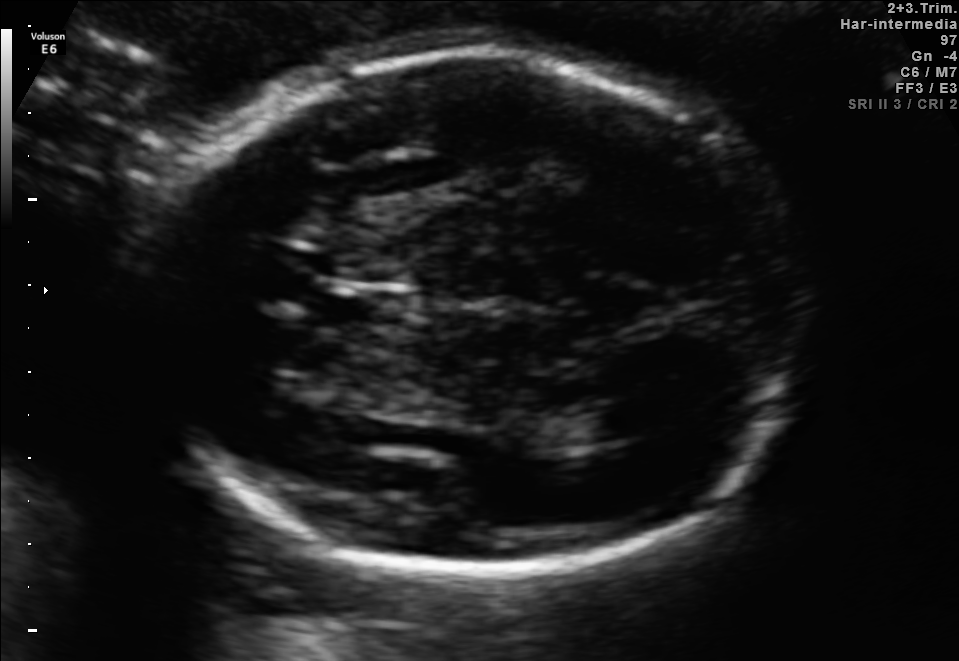
In this fetal brain, trans-thalamic plane, give bounding boxes for the head outline, cavum septum pellucidum (CSP), and lateral ventricle (LV), where visible.

Head: [150,50,801,583]
CSP: [324,293,405,326]
Lateral ventricle: [547,413,625,451]